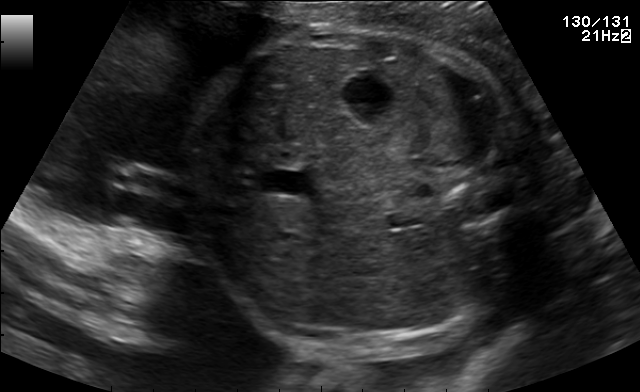
Which standard ultrasound plane is shown: fetal abdomen, fetal brain, fetal femur, fetal thorax, maternal cervix, or other? If it's fetal brain and one of the three standard brain planes (trans-thalamic, trans-cerebellum, trans-ventricular), name which.

Fetal abdomen